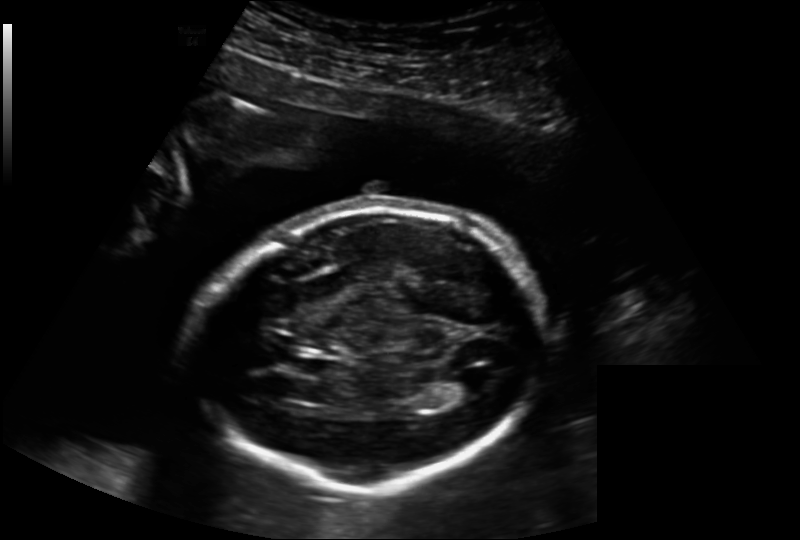
Fetal head ultrasound. Image width: 161.7 mm. Locate the fetal head.

Head: [194,208,543,486]